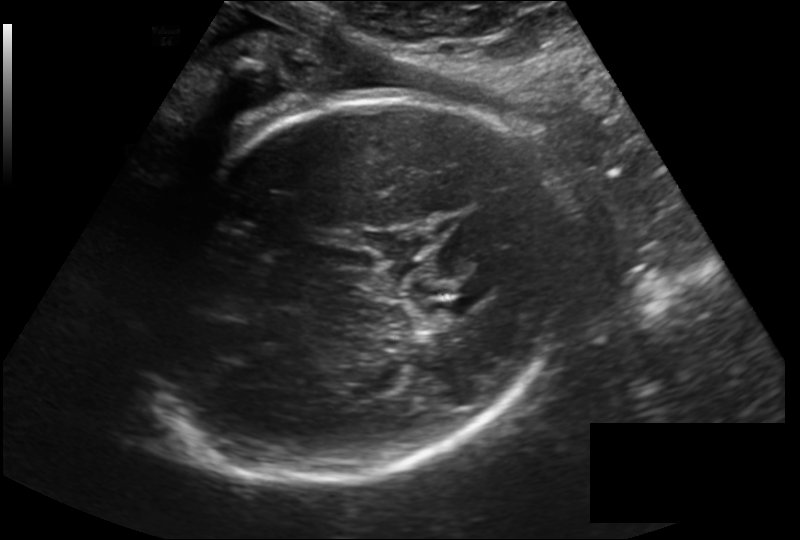
What is the fetal head circumference? Image width is 175.4 mm.

287.1 mm